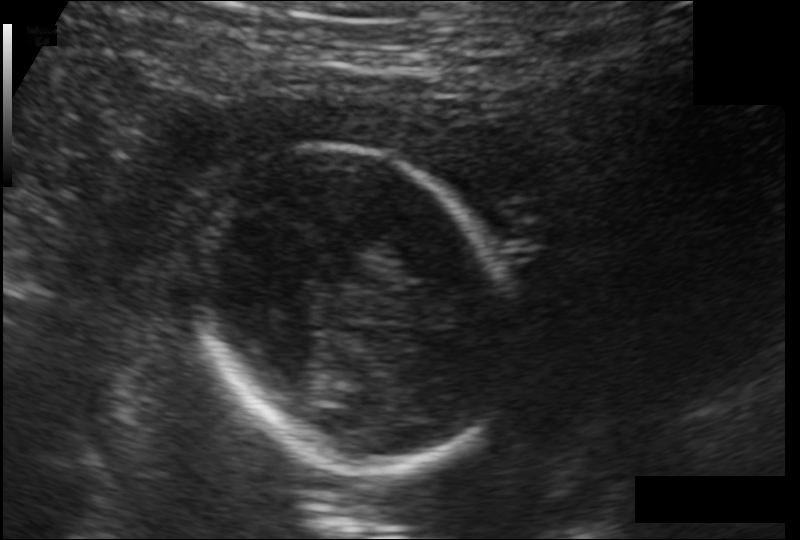
Measure the fetal head circumference shown in this ultrasound image. Image width: 116.5 mm.

Head circumference: 146.2 mm.